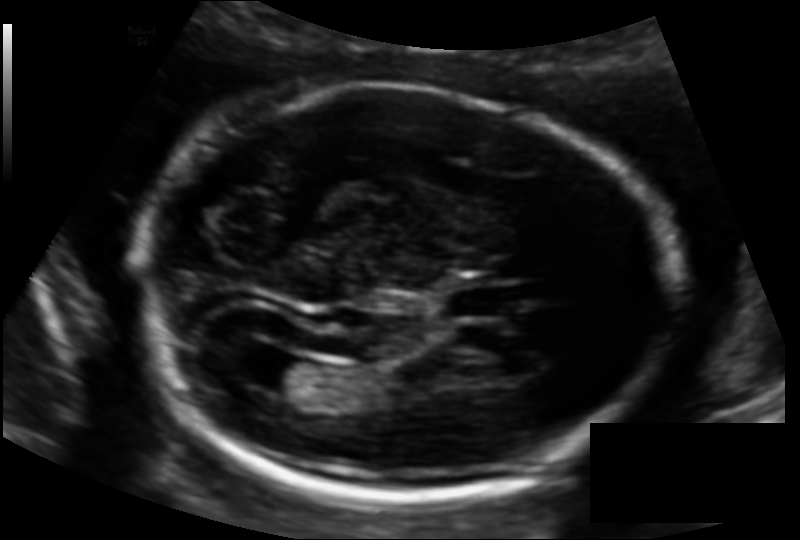
In this fetal head ultrasound, give bounding boxes for the head outline, cavum septum pellucidum (CSP), and lateral ventricle (LV), where visible. Image width: 103.6 mm.

Head: [148,84,667,498]
CSP: [442,276,517,320]
Lateral ventricle: [250,347,322,403]